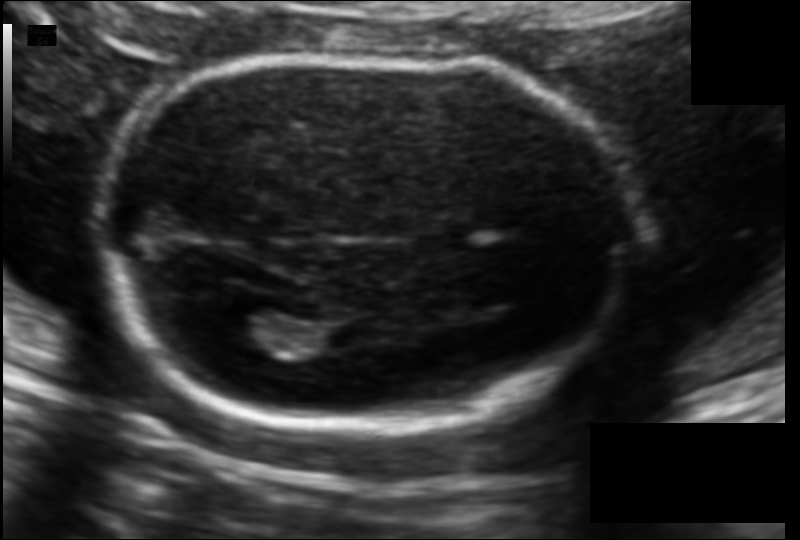
From this fetal ultrasound, estimate the head circumference (image width 90.5 mm).

Head circumference: 170.1 mm.